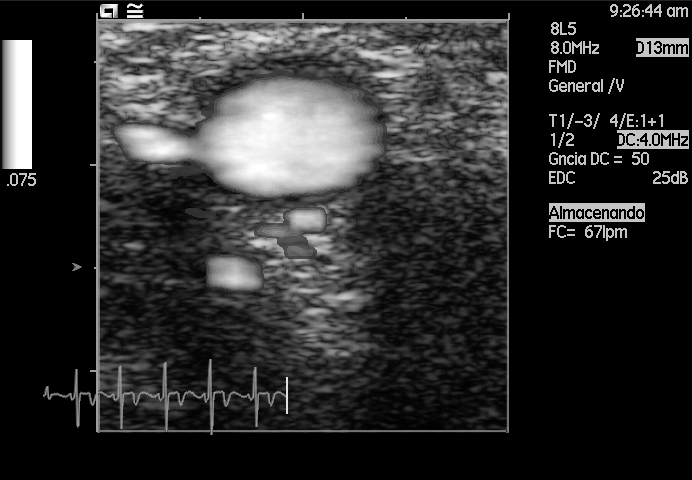
Classify this ultrasound image as one of these — fetal abdomen, fetal brain, fetal femur, fetal thorax, maternal cervix, or other. If it's fetal brain and one of the three standard brain planes (trans-thalamic, trans-cerebellum, trans-ventricular), name which.

Other